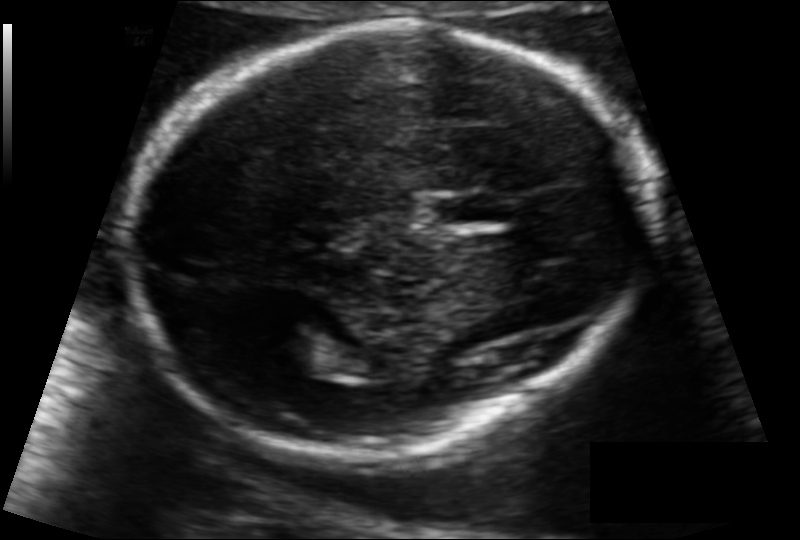
Measure the fetal head circumference shown in this ultrasound image. Image width: 88.7 mm.

Head circumference: 172.6 mm.